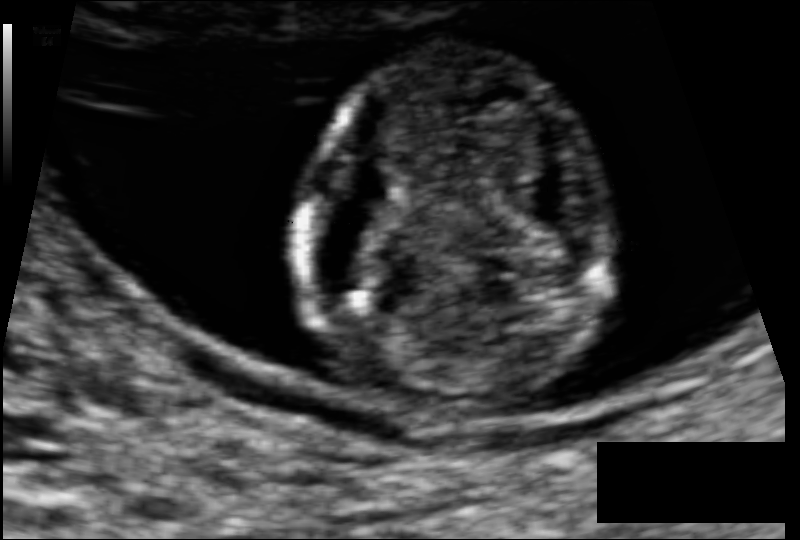
In this fetal head ultrasound, give bounding boxes for the head outline, cavum septum pellucidum (CSP), and lateral ventricle (LV), where visible. Image width: 59.5 mm.

Head: [301,50,604,408]